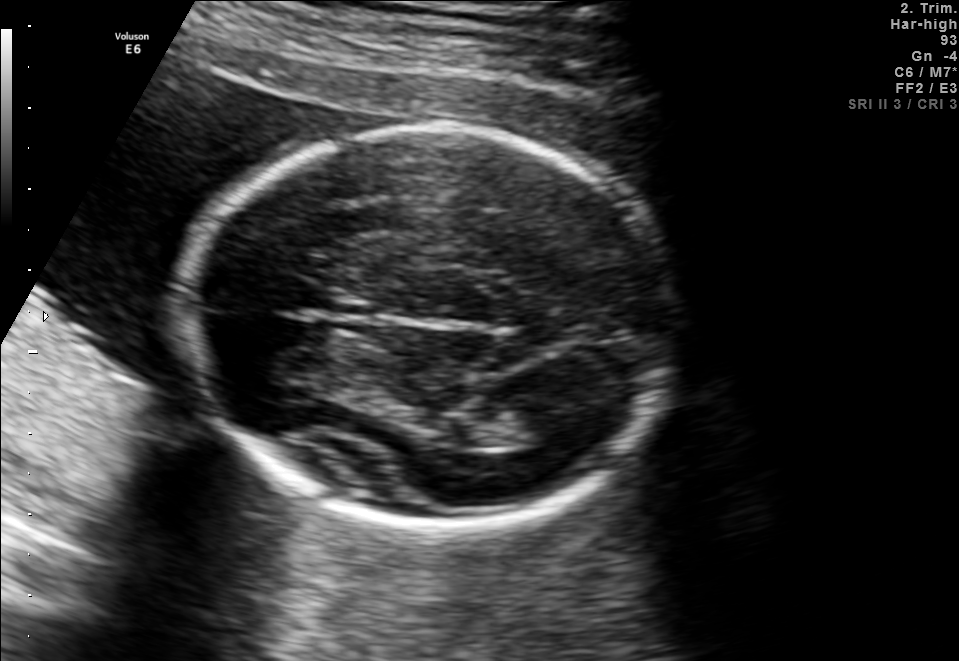
In this fetal brain, trans-thalamic plane, give the bounding box of the fetal head.

[183,127,676,522]